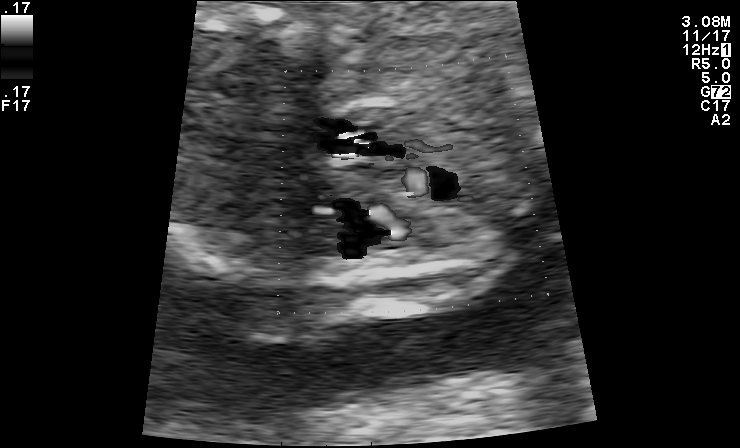
Identify the standard plane in this ultrasound image: fetal abdomen, fetal brain, fetal femur, fetal thorax, maternal cervix, or other. If it's fetal brain and one of the three standard brain planes (trans-thalamic, trans-cerebellum, trans-ventricular), name which.

Other